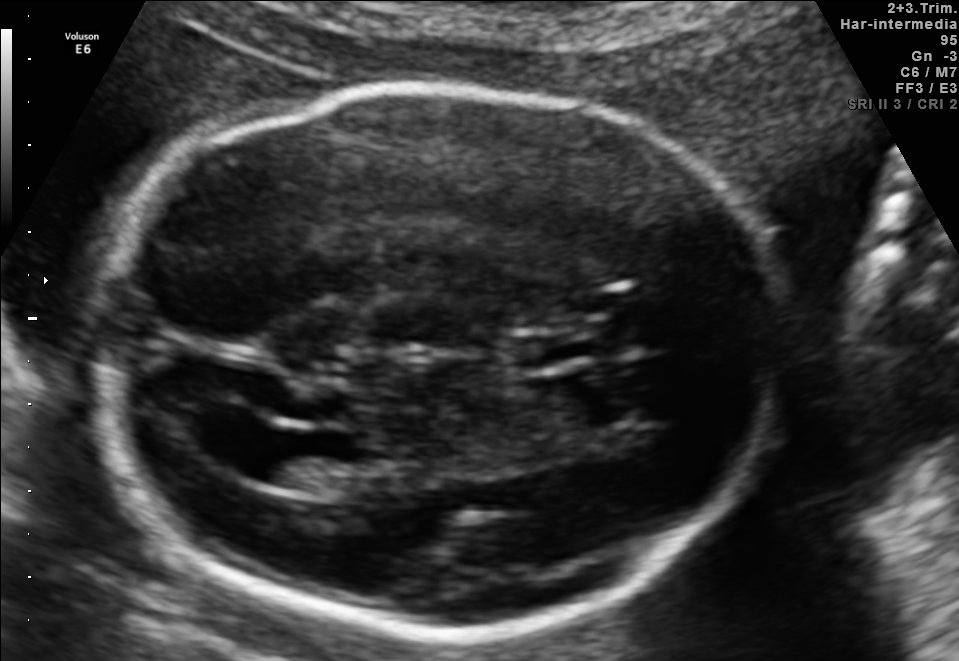
In this fetal brain, trans-ventricular plane, give the bounding box of the cavum septum pellucidum.

[499,323,626,375]